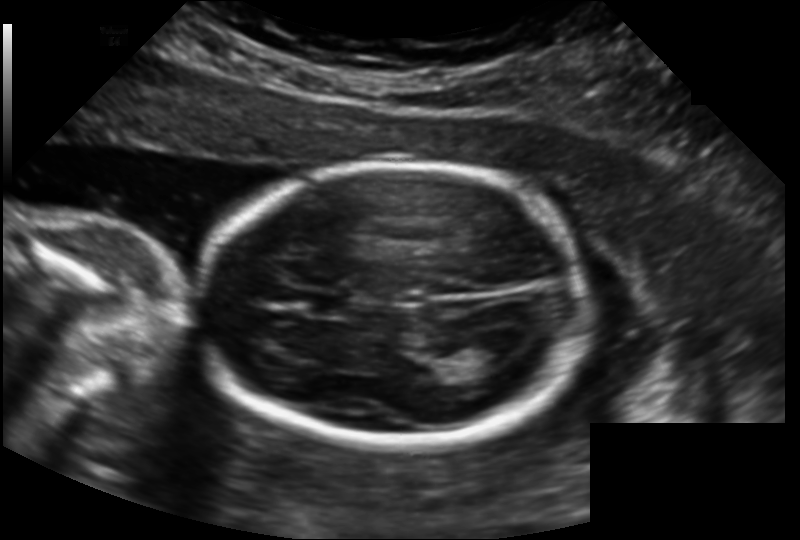
Fetal head ultrasound. Image width: 126.2 mm. Locate the fetal head.

Head: [200,163,590,448]